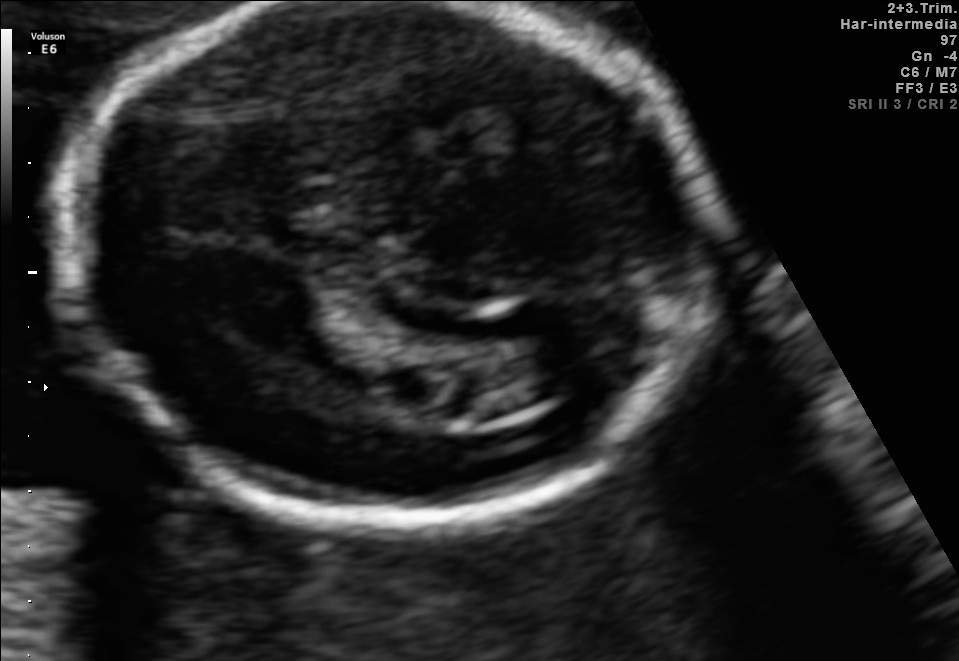
Fetal brain, trans-ventricular plane. Where is the lateral ventricle?

Lateral ventricle bounding box: [512,330,609,407]